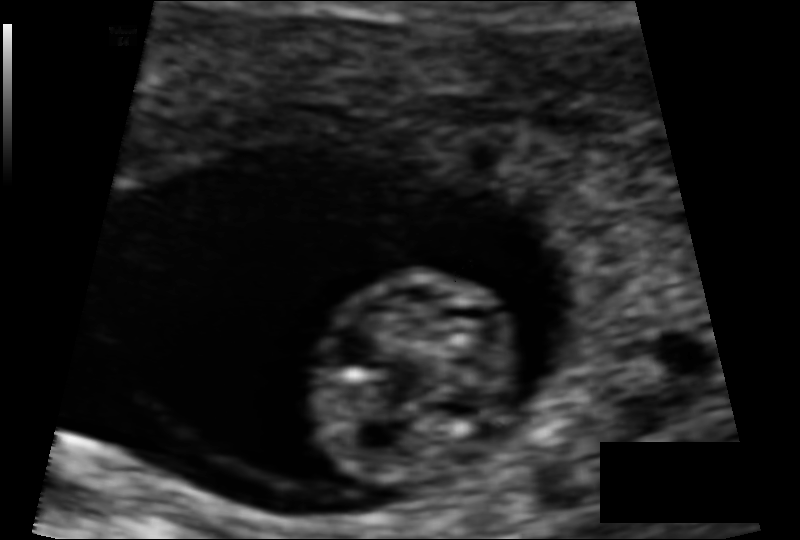
Estimate the fetal head circumference from this 2D ultrasound.

Head circumference: 44.3 mm (image width 55.3 mm).